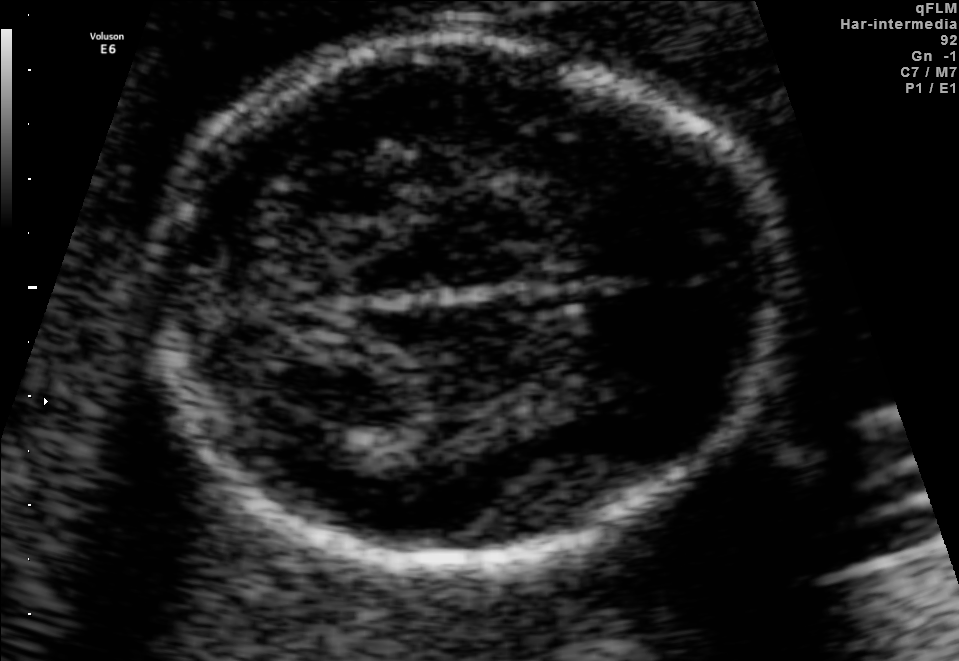
Fetal brain, trans-thalamic plane. Where is the fetal head?

Head bounding box: [153,39,788,570]